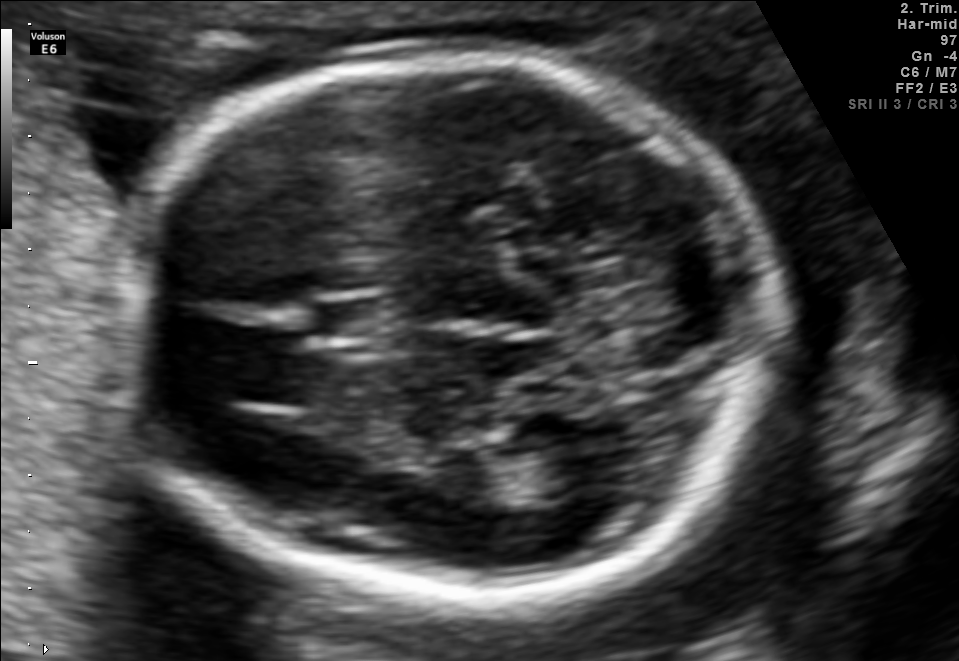
Fetal brain, trans-thalamic plane. Locate the fetal head.

Head: [110,53,779,586]